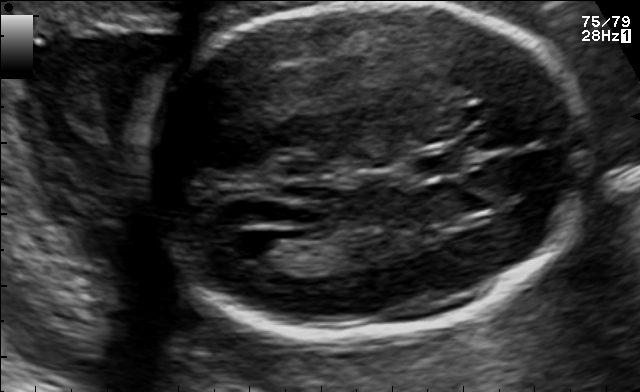
Fetal brain, trans-ventricular plane. Locate the fetal head.

Head: [123,2,606,346]